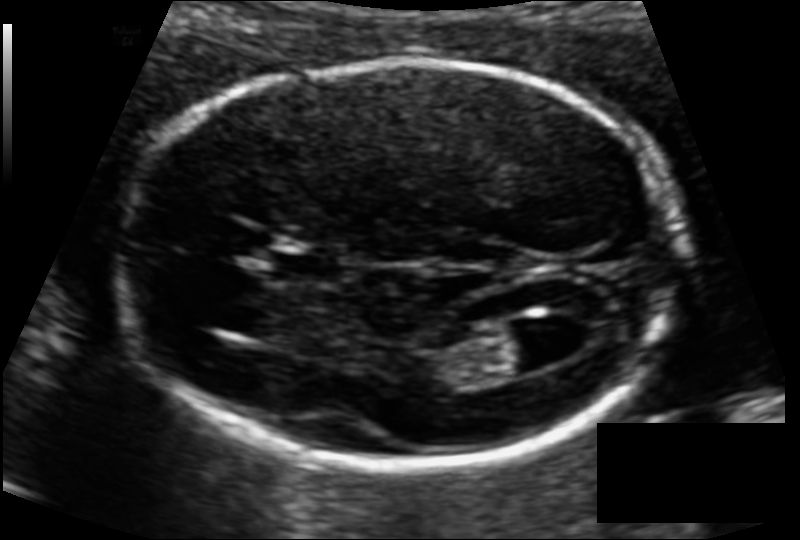
Fetal head ultrasound. Image width: 83.4 mm. Give [x1,y1,x2,y2] bounding boxes for each visible structure among: fetal head, CSP, LV.

Head: [121,60,686,462]
CSP: [272,253,342,281]
Lateral ventricle: [485,314,574,380]